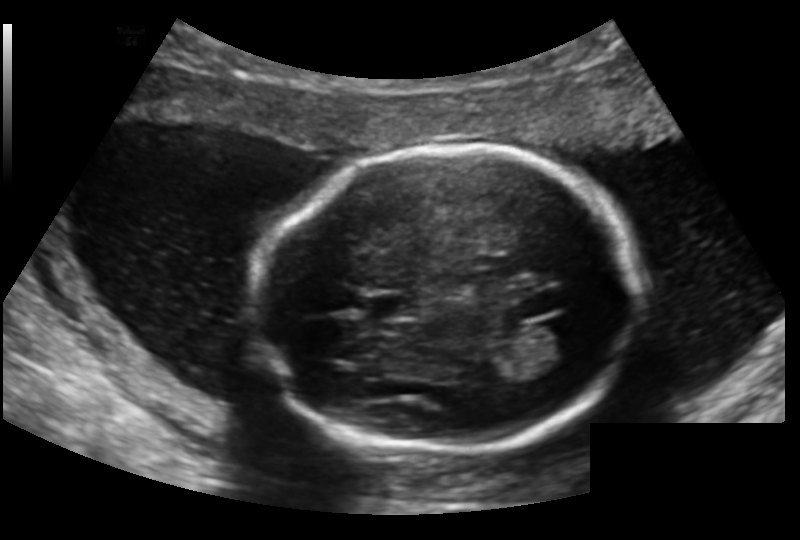
Fetal head ultrasound. Image width: 127.4 mm. Where is the cavum septum pellucidum?

CSP bounding box: [366,295,416,318]